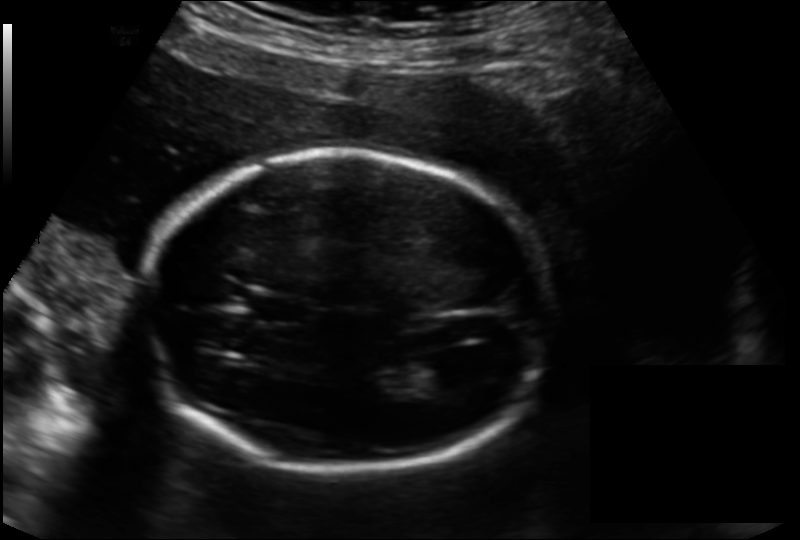
Estimate the fetal head circumference from this 2D ultrasound. Image width: 133.1 mm.

Head circumference: 197.8 mm.